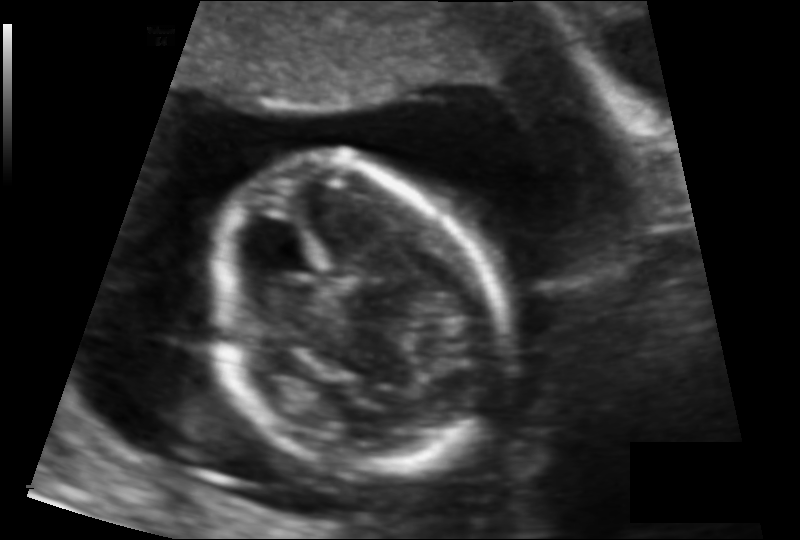
Fetal head ultrasound. Image width: 82.6 mm. Give [x1,y1,x2,y2] bounding boxes for each visible structure among: fetal head, CSP, LV.

Head: [211,157,504,473]